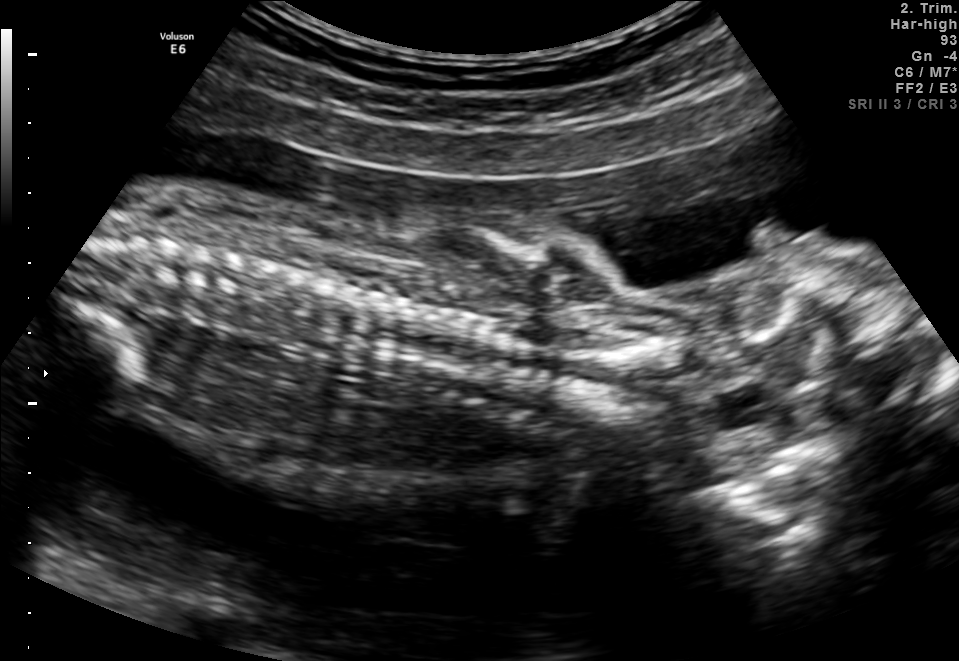
Identify the standard plane in this ultrasound image: fetal abdomen, fetal brain, fetal femur, fetal thorax, maternal cervix, or other. If it's fetal brain and one of the three standard brain planes (trans-thalamic, trans-cerebellum, trans-ventricular), name which.

Other